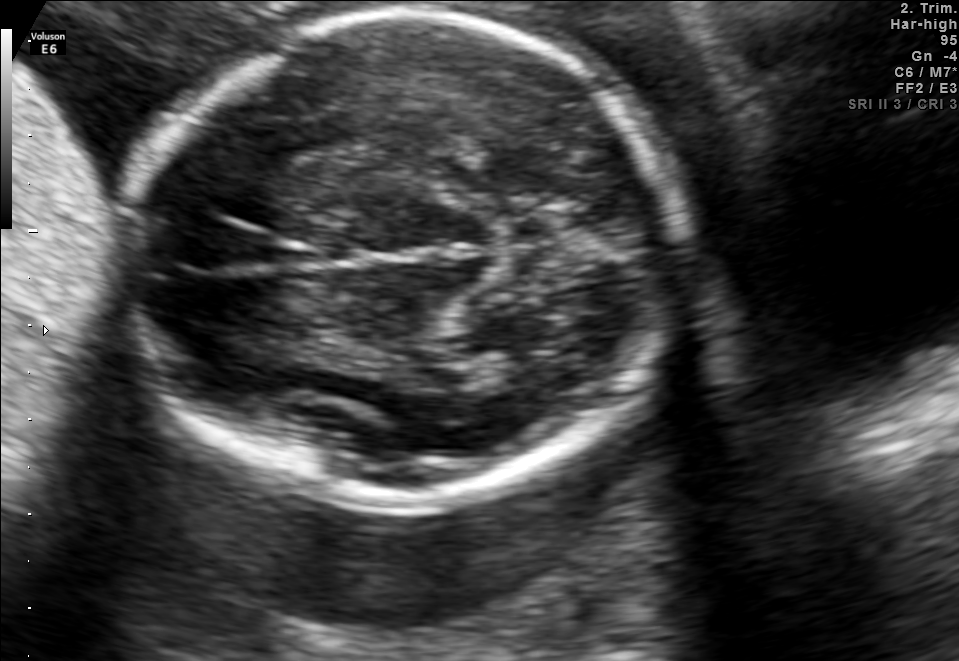
Fetal brain, trans-thalamic plane. Locate the fetal head.

Head: [121,16,684,501]